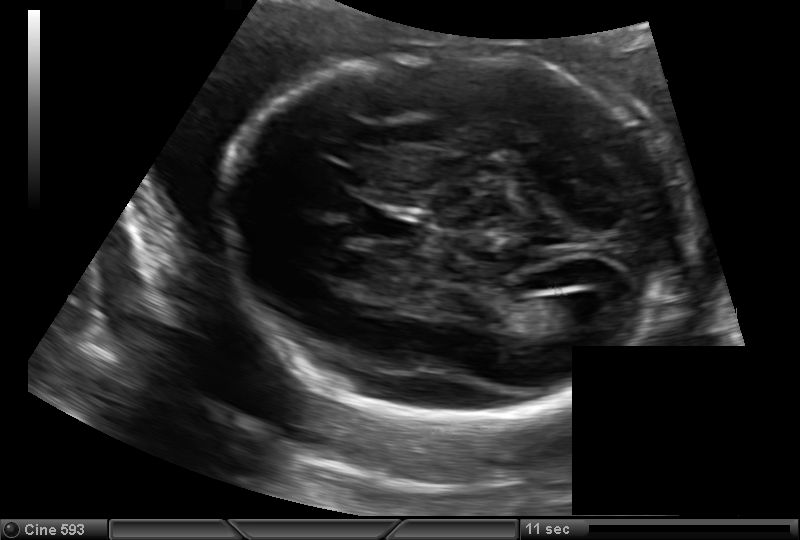
Fetal head ultrasound. Image width: 115.2 mm. Locate the fetal head.

Head: [221,52,684,417]